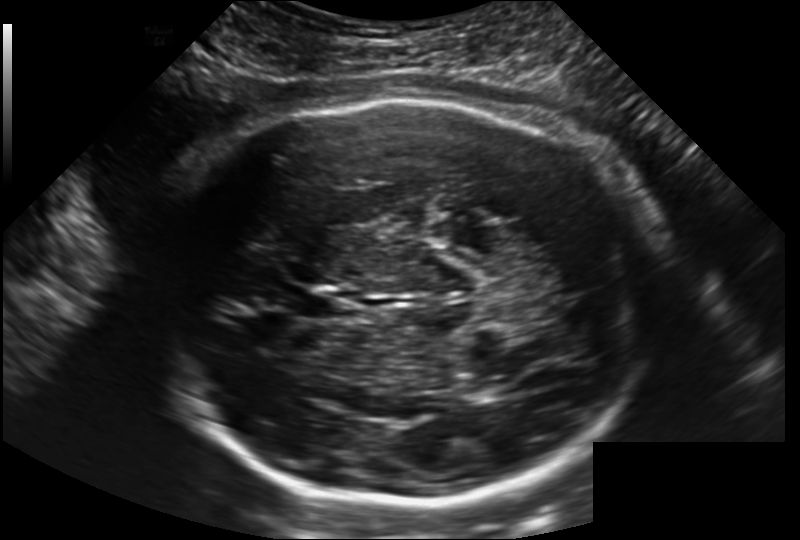
Estimate the fetal head circumference from this 2D ultrasound.

Head circumference: 294.5 mm (image width 161.6 mm).